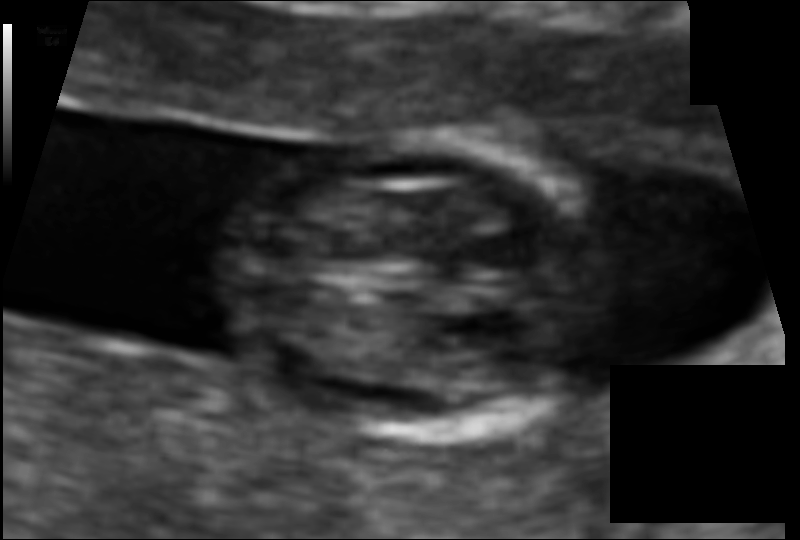
Fetal head ultrasound. Image width: 53.7 mm. Give [x1,y1,x2,y2] bounding boxes for each visible structure among: fetal head, CSP, LV.

Head: [228,138,606,441]